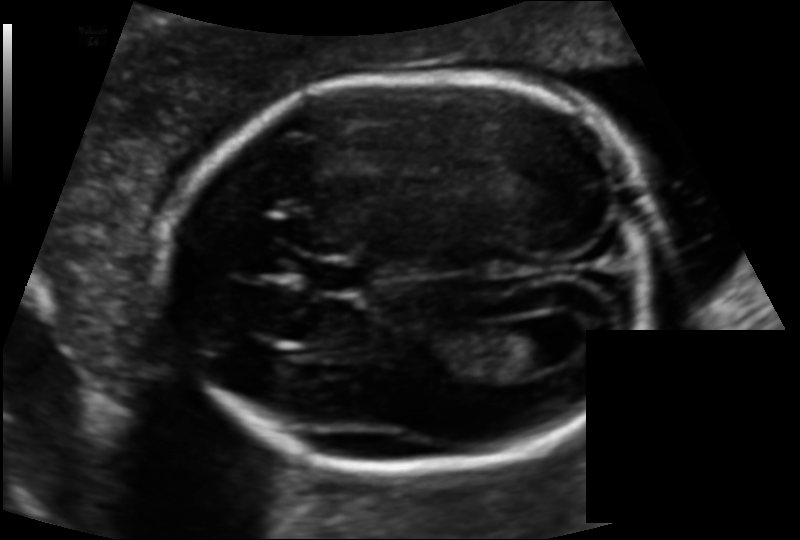
Fetal head ultrasound. Image width: 95.5 mm. Give [x1,y1,x2,y2] bounding boxes for each visible structure among: fetal head, CSP, LV.

Head: [165,74,655,473]
CSP: [305,255,371,295]
Lateral ventricle: [490,317,567,378]